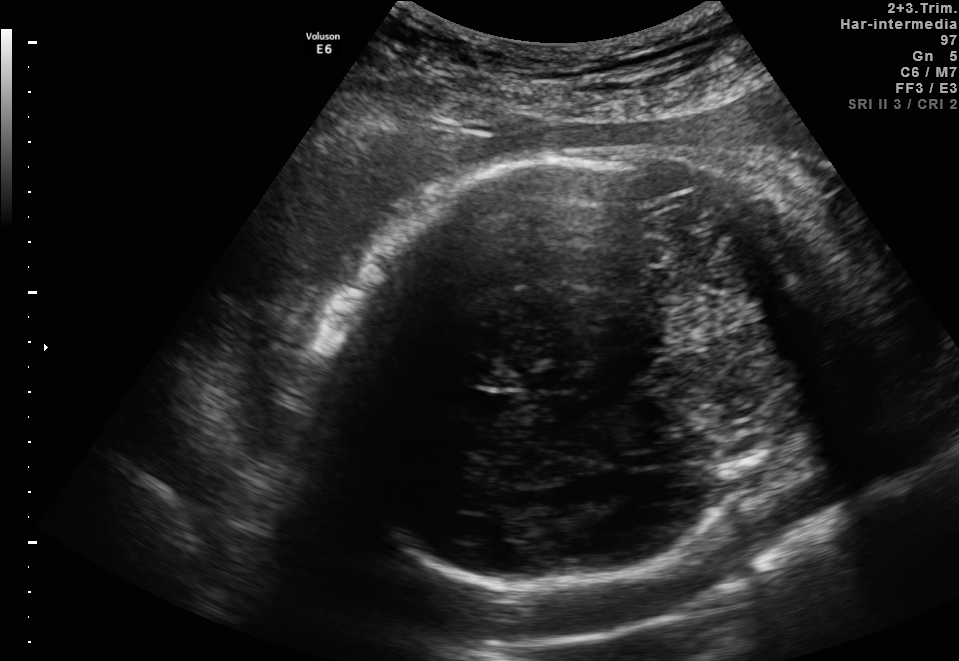
Fetal brain, trans-thalamic plane. Give [x1,y1,x2,y2] bounding boxes for each visible structure among: fetal head, CSP, LV.

Head: [323,148,806,587]